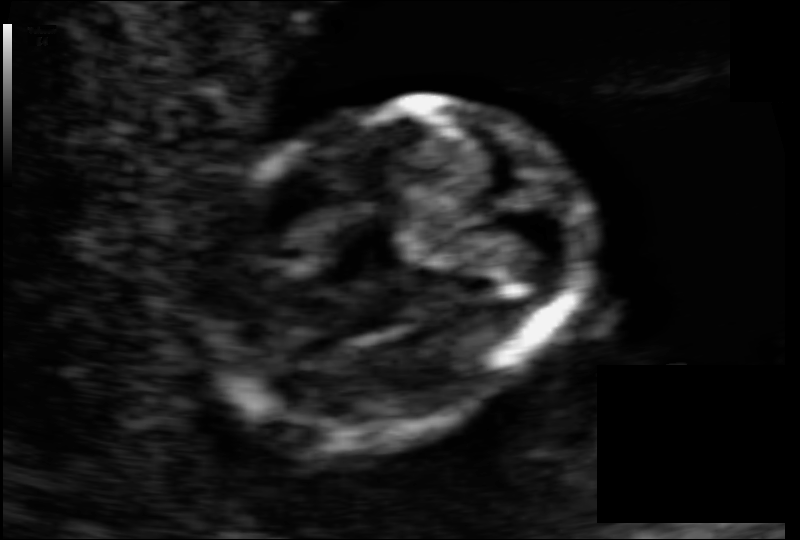
Estimate the fetal head circumference from this 2D ultrasound.

Head circumference: 81.4 mm (image width 55.0 mm).